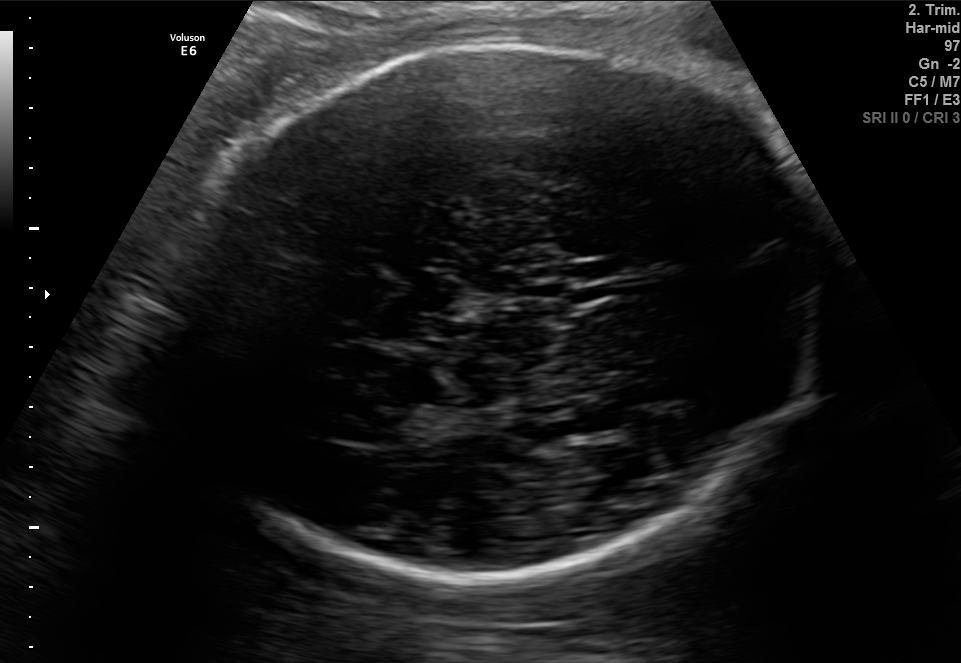
In this fetal brain, trans-thalamic plane, give the bounding box of the fetal head.

[179,36,832,585]